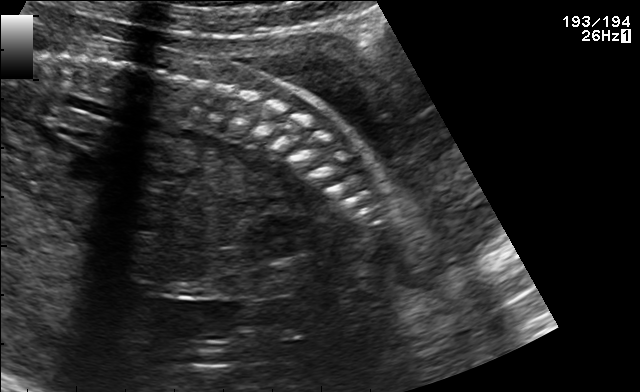
Classify this ultrasound image as one of these — fetal abdomen, fetal brain, fetal femur, fetal thorax, maternal cervix, or other. If it's fetal brain and one of the three standard brain planes (trans-thalamic, trans-cerebellum, trans-ventricular), name which.

Other